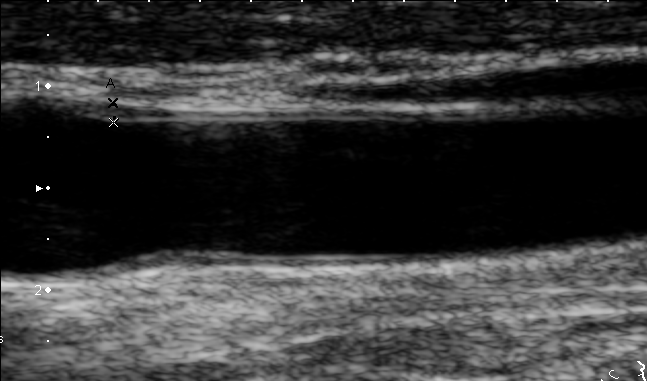
This is a 2D ultrasound frame. Does it show fetal abdomen, fetal brain, fetal femur, fetal thorax, maternal cervix, or other? If it's fetal brain and one of the three standard brain planes (trans-thalamic, trans-cerebellum, trans-ventricular), name which.

Other